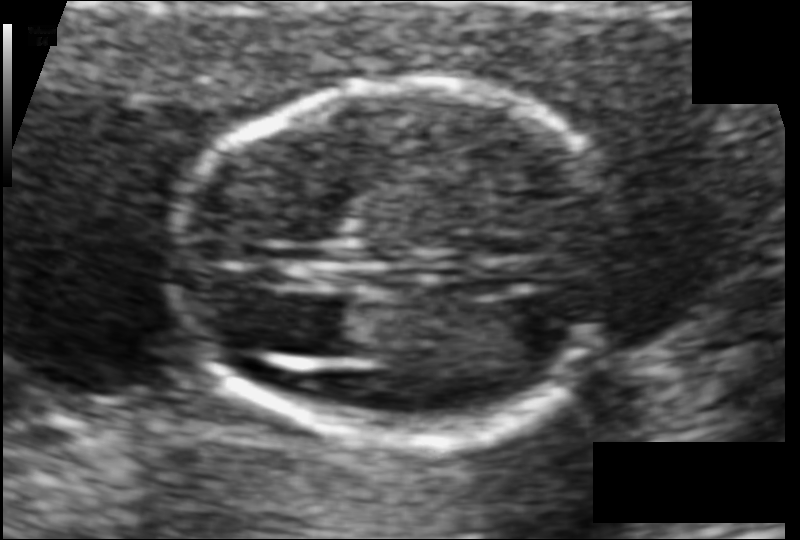
Measure the fetal head circumference shown in this ultrasound image. Image width: 61.4 mm.

Head circumference: 100.7 mm.